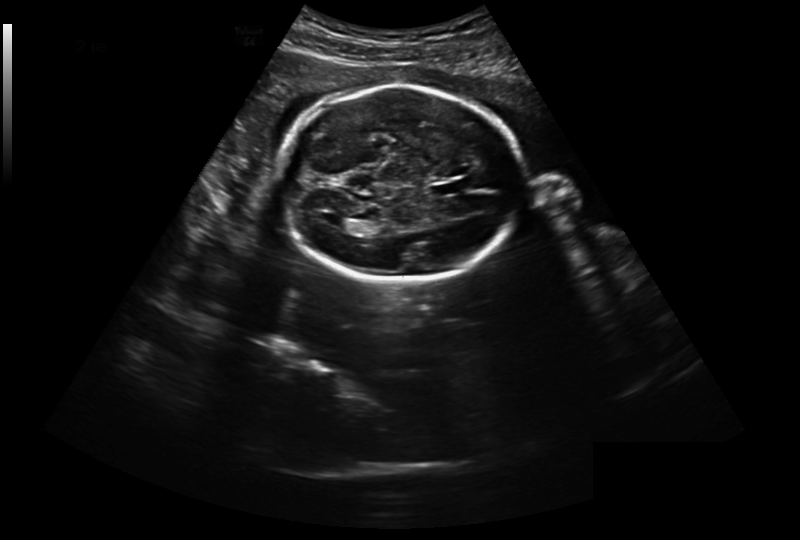
Fetal head ultrasound. Image width: 241.1 mm. Locate the fetal head.

Head: [279,86,525,281]